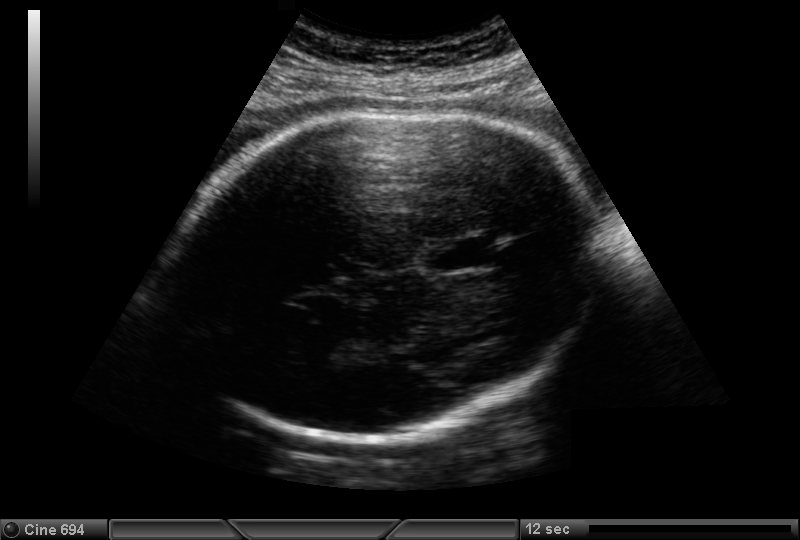
In this fetal head ultrasound, give the bounding box of the cavum septum pellucidum. Image width: 176.7 mm.

[422,231,496,279]